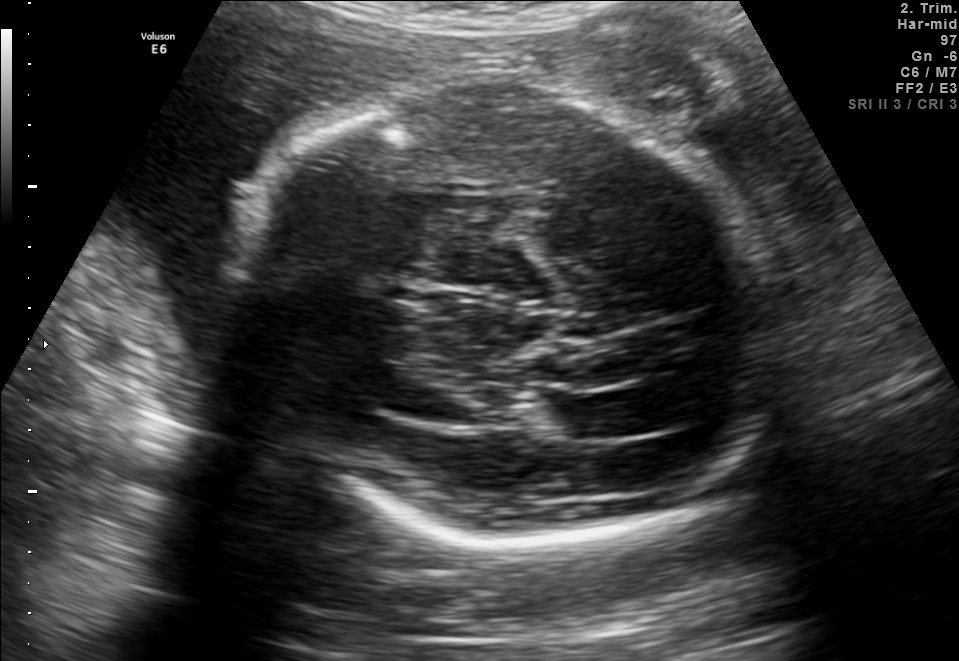
Fetal brain, trans-thalamic plane. Locate the fetal head and, if visible, the cavum septum pellucidum (CSP) and lateral ventricle (LV). Give bounding boxes as [x1,y1,x2,y2].

Head: [221,83,786,546]
Lateral ventricle: [542,393,632,441]